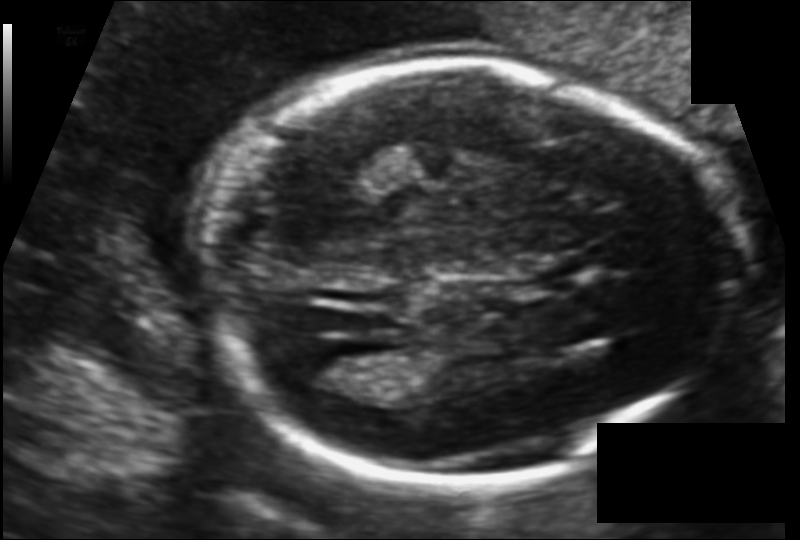
Measure the fetal head circumference shown in this ultrasound image. Image width: 93.1 mm.

Head circumference: 177.9 mm.